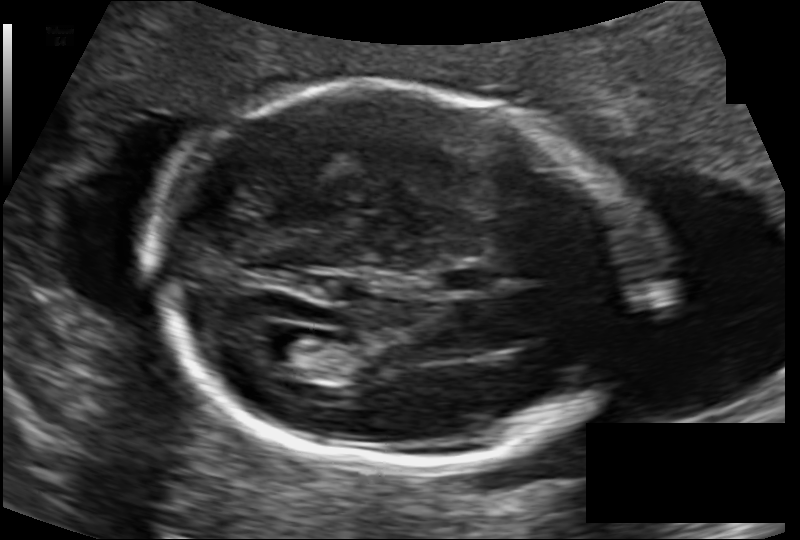
Fetal head ultrasound. Image width: 95.8 mm. Locate the fetal head and, if visible, the cavum septum pellucidum (CSP) and lateral ventricle (LV). Give bounding boxes as [x1,y1,x2,y2].

Head: [147,89,647,467]
CSP: [442,267,494,292]
Lateral ventricle: [253,326,327,380]